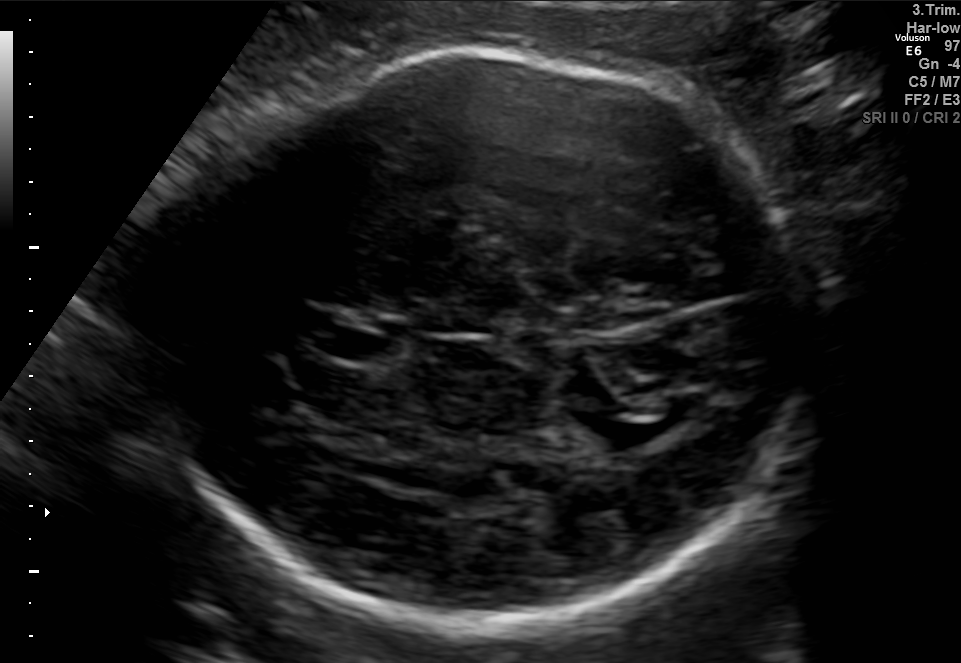
Fetal brain, trans-thalamic plane. Locate the fetal head and, if visible, the cavum septum pellucidum (CSP) and lateral ventricle (LV). Give bounding boxes as [x1,y1,x2,y2].

Head: [143,52,824,627]
CSP: [314,320,389,368]
Lateral ventricle: [575,383,681,465]